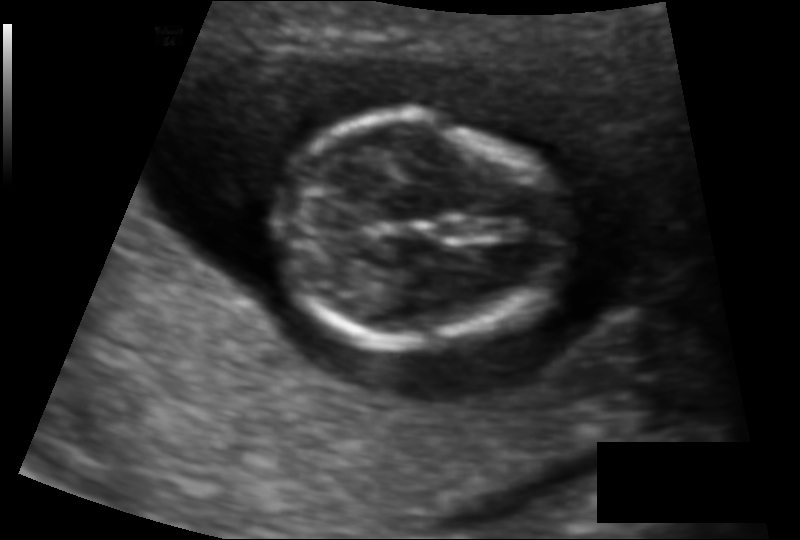
Estimate the fetal head circumference from this 2D ultrasound. Image width: 76.6 mm.

Head circumference: 82.3 mm.